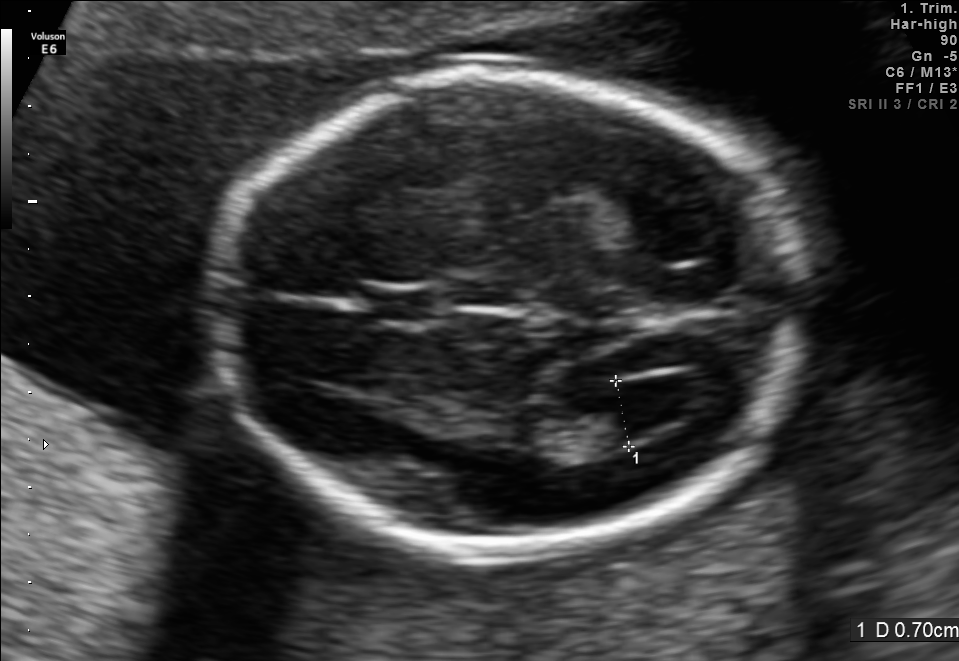
Fetal brain, trans-ventricular plane. Locate the fetal head.

Head: [197,56,830,569]